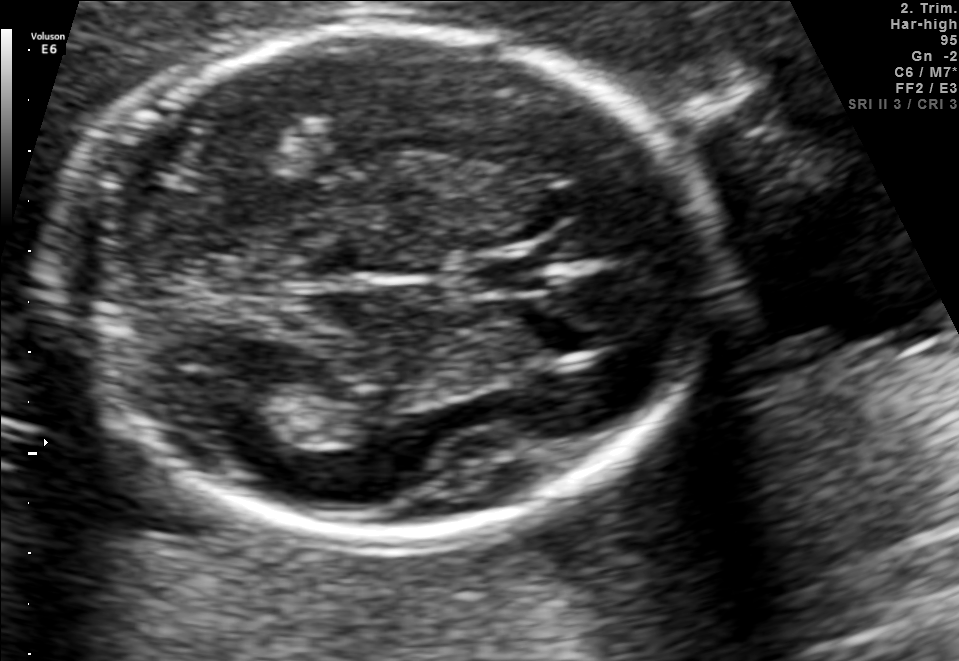
Fetal brain, trans-thalamic plane. Where is the cavum septum pellucidum?

CSP bounding box: [464,254,550,295]